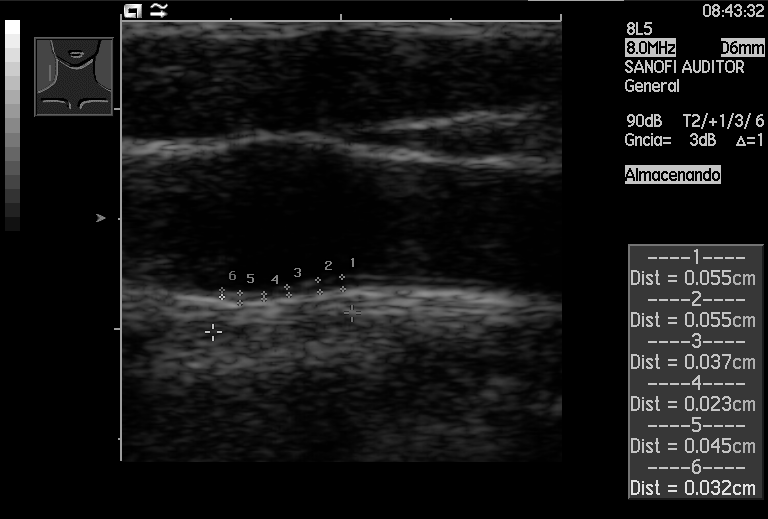
Classify this ultrasound image as one of these — fetal abdomen, fetal brain, fetal femur, fetal thorax, maternal cervix, or other. If it's fetal brain and one of the three standard brain planes (trans-thalamic, trans-cerebellum, trans-ventricular), name which.

Other